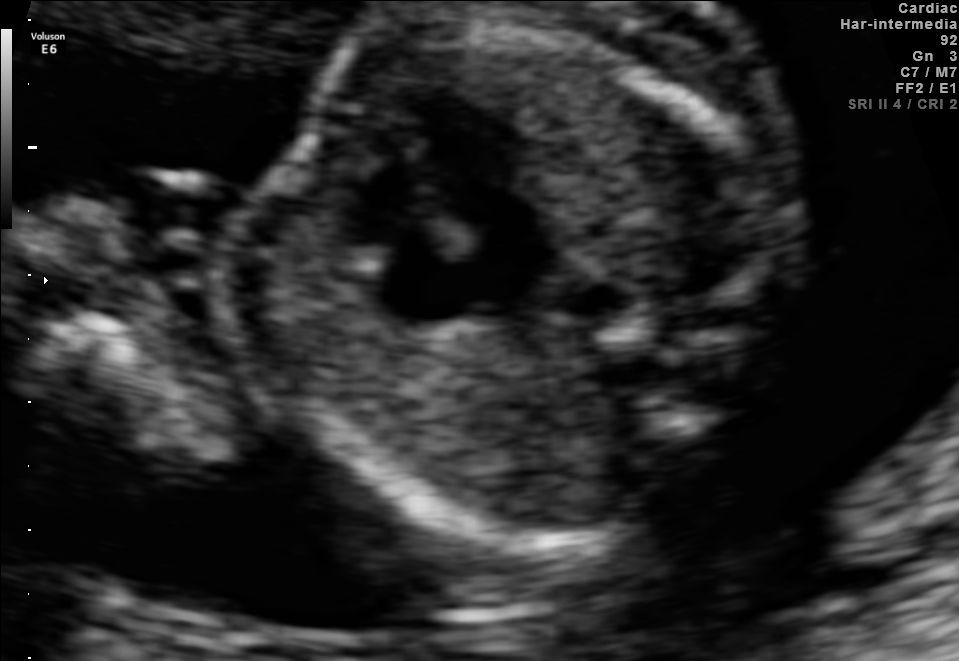
Classify this ultrasound image as one of these — fetal abdomen, fetal brain, fetal femur, fetal thorax, maternal cervix, or other. If it's fetal brain and one of the three standard brain planes (trans-thalamic, trans-cerebellum, trans-ventricular), name which.

Fetal thorax